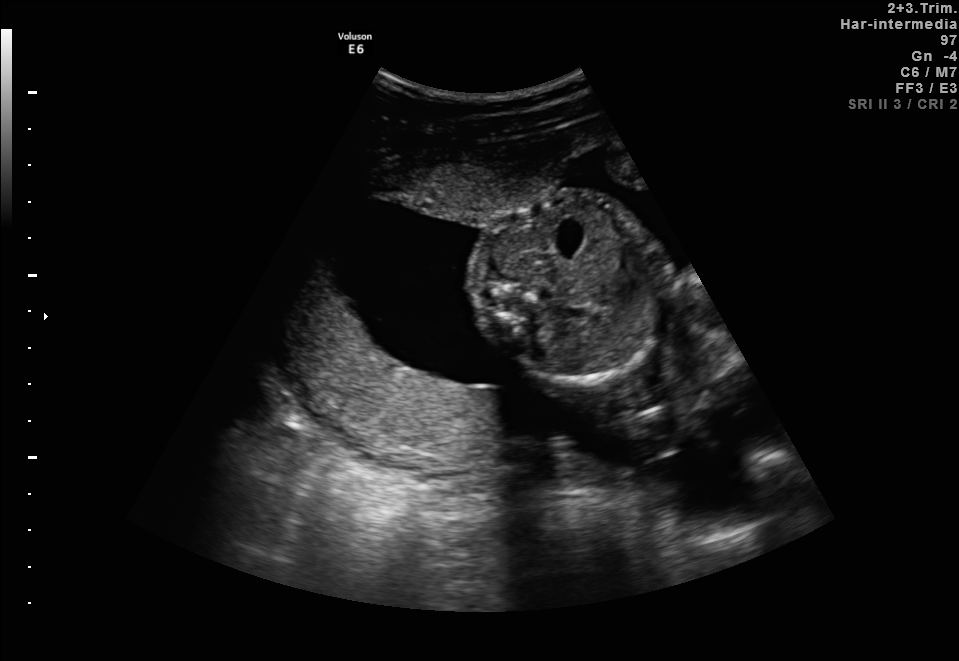
Identify the standard plane in this ultrasound image: fetal abdomen, fetal brain, fetal femur, fetal thorax, maternal cervix, or other. If it's fetal brain and one of the three standard brain planes (trans-thalamic, trans-cerebellum, trans-ventricular), name which.

Fetal abdomen